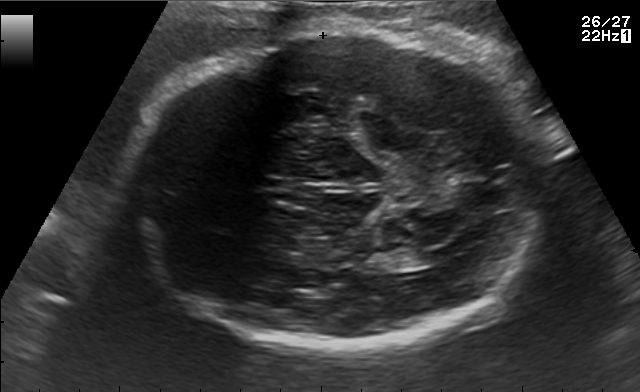
In this fetal brain, trans-ventricular plane, give the bounding box of the cavum septum pellucidum.

[263,174,322,197]